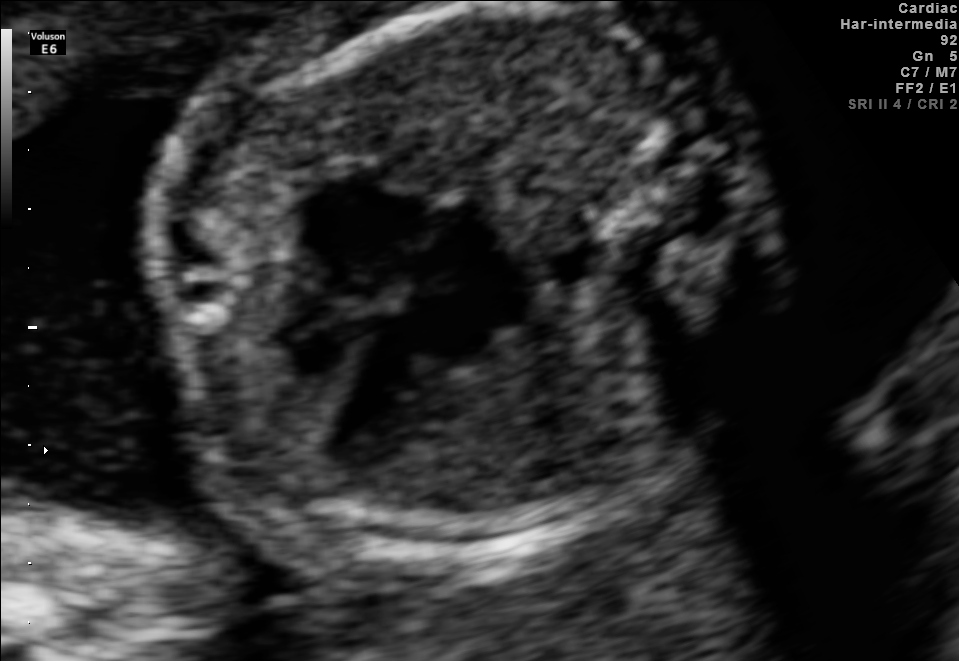
This is a 2D ultrasound frame. Does it show fetal abdomen, fetal brain, fetal femur, fetal thorax, maternal cervix, or other? If it's fetal brain and one of the three standard brain planes (trans-thalamic, trans-cerebellum, trans-ventricular), name which.

Fetal thorax